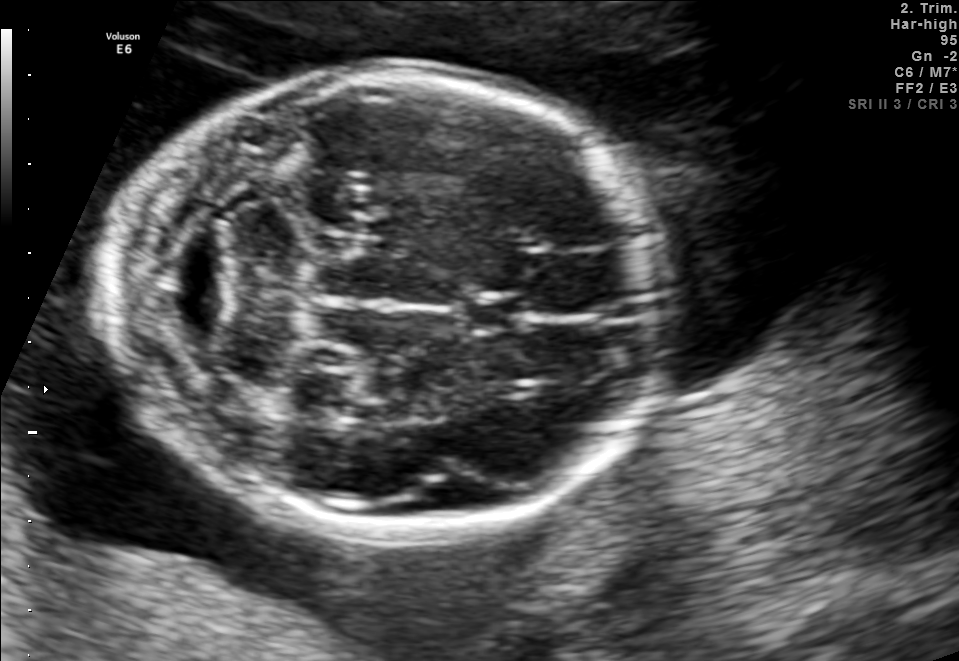
Fetal brain, trans-cerebellum plane. Where is the fetal head?

Head bounding box: [111,72,668,531]